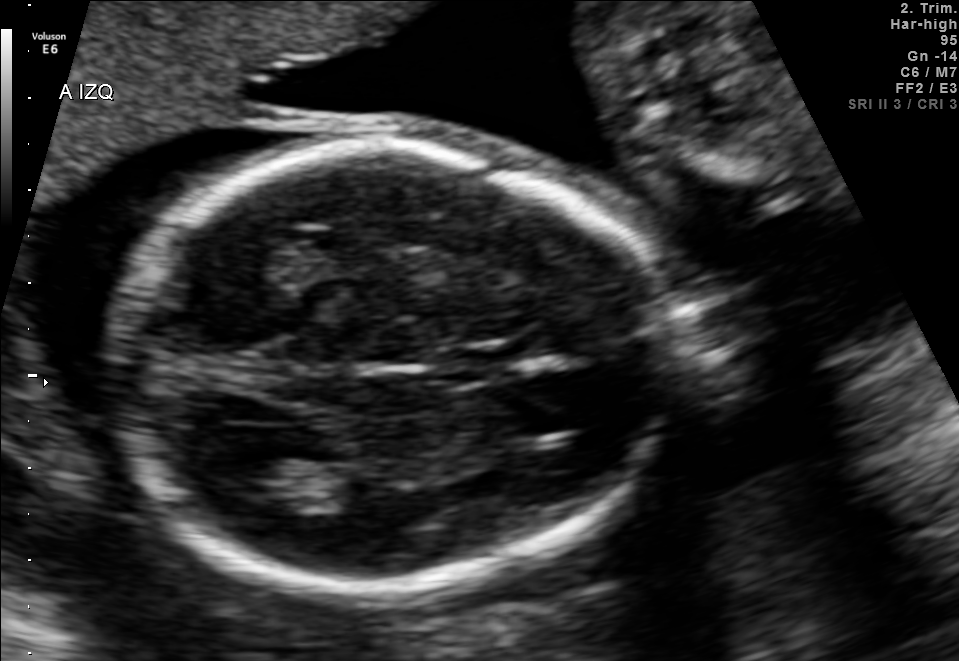
Fetal brain, trans-thalamic plane. Locate the fetal head.

Head: [108,143,677,588]